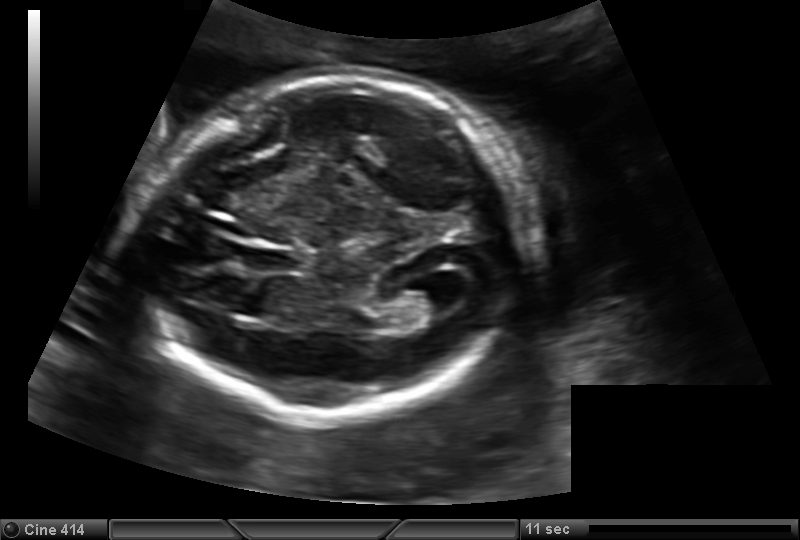
Fetal head ultrasound. Image width: 120.0 mm. Locate the fetal head and, if visible, the cavum septum pellucidum (CSP) and lateral ventricle (LV). Give bounding boxes as [x1,y1,x2,y2].

Head: [143,76,523,417]
CSP: [243,245,295,273]
Lateral ventricle: [394,273,457,326]